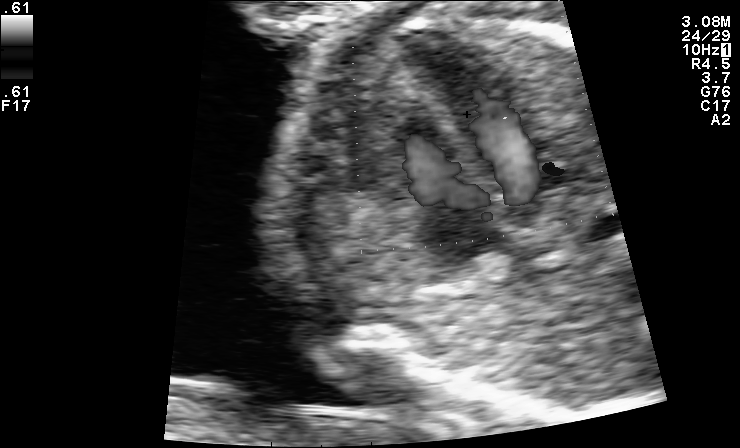
Identify the standard plane in this ultrasound image: fetal abdomen, fetal brain, fetal femur, fetal thorax, maternal cervix, or other. If it's fetal brain and one of the three standard brain planes (trans-thalamic, trans-cerebellum, trans-ventricular), name which.

Other